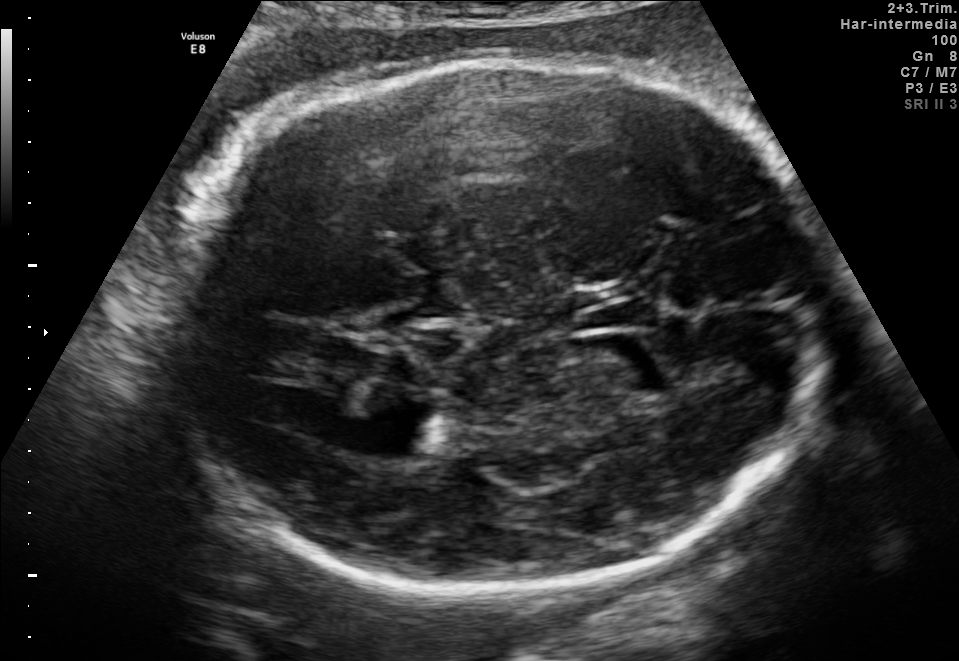
Fetal brain, trans-thalamic plane. Locate the fetal head.

Head: [172,55,819,594]